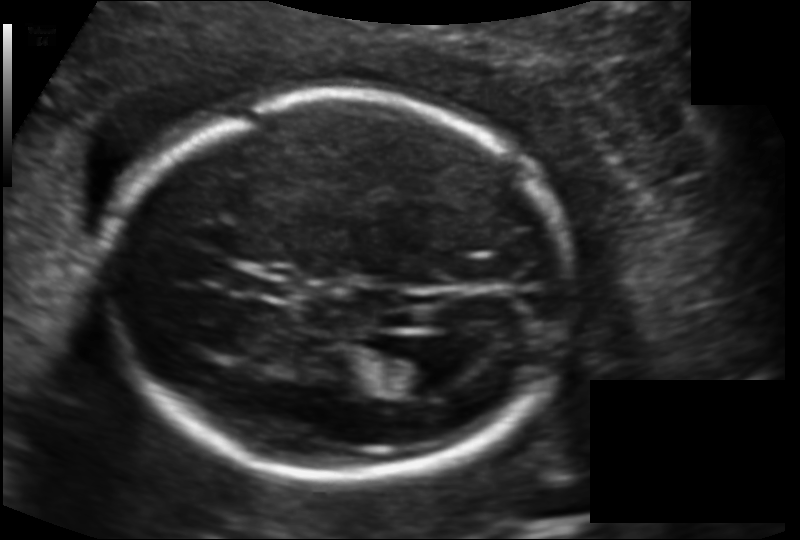
Fetal head ultrasound. Image width: 107.3 mm. Locate the fetal head.

Head: [108,92,565,482]